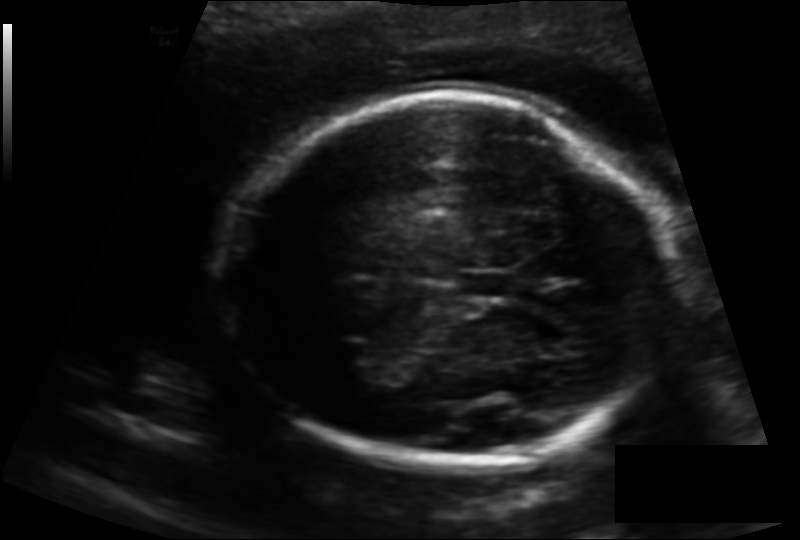
Measure the fetal head circumference shown in this ultrasound image. Image width: 112.7 mm.

Head circumference: 188.8 mm.